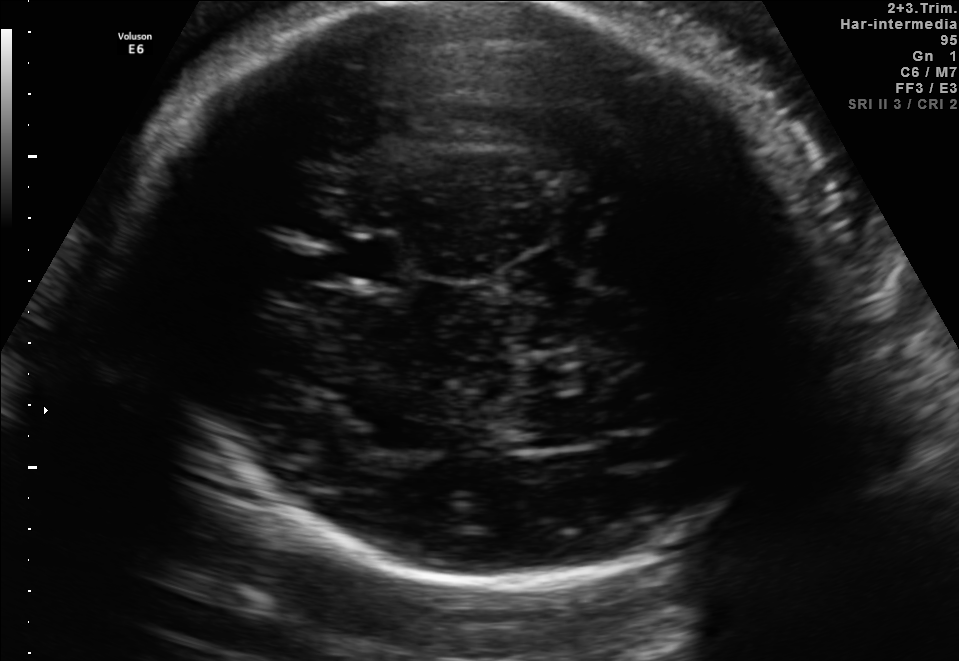
In this fetal brain, trans-thalamic plane, give bounding boxes for the head outline, cavum septum pellucidum (CSP), and lateral ventricle (LV), where visible.

Head: [122,4,833,585]
CSP: [325,233,403,287]
Lateral ventricle: [501,395,605,453]